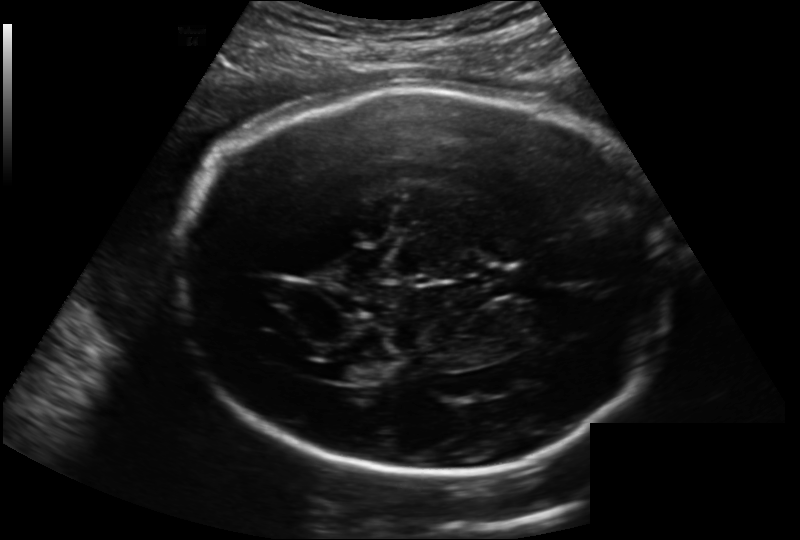
Measure the fetal head circumference shown in this ultrasound image. Image width: 161.8 mm.

Head circumference: 284.7 mm.